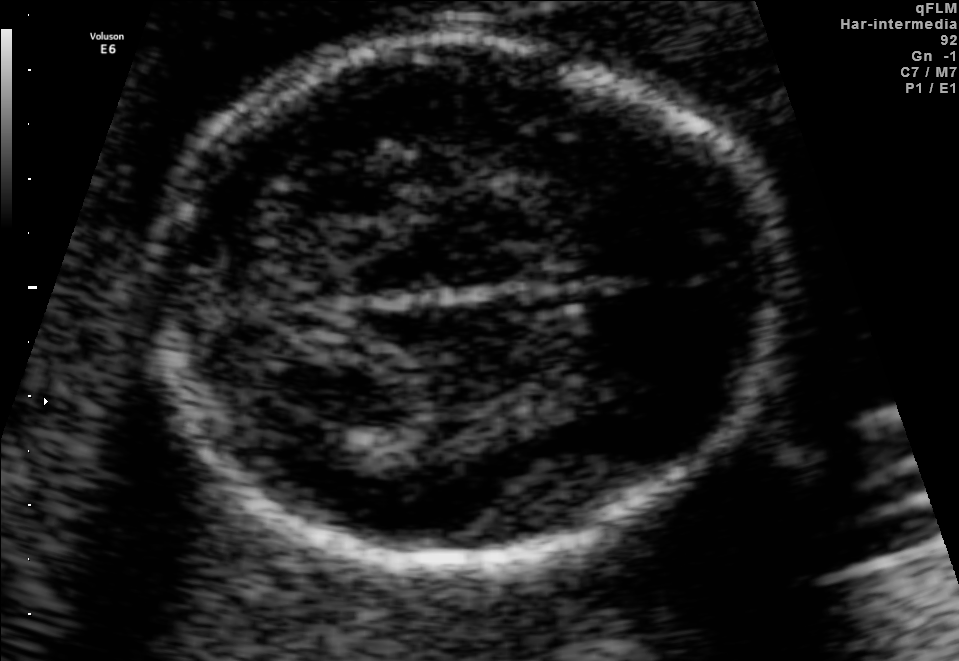
Fetal brain, trans-thalamic plane. Give [x1,y1,x2,y2] bounding boxes for each visible structure among: fetal head, CSP, LV.

Head: [153,39,788,570]